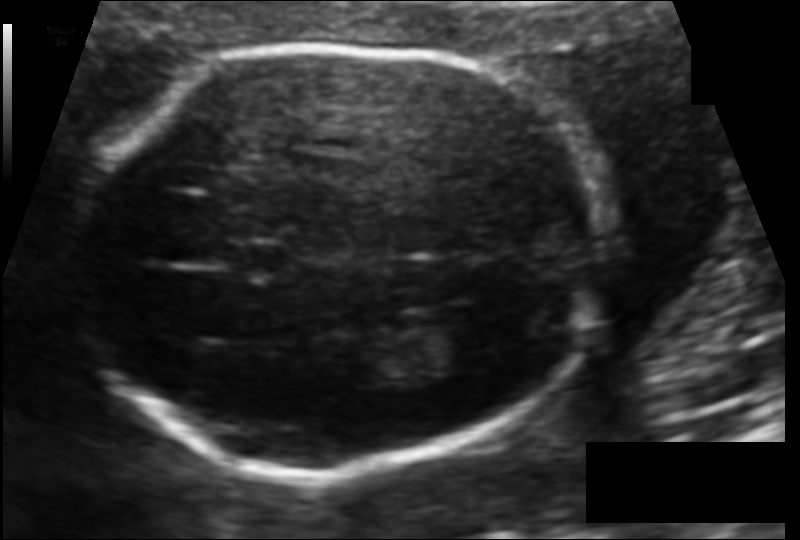
Fetal head ultrasound. Image width: 86.3 mm. Locate the lateral ventricle.

Lateral ventricle: [436,312,523,373]